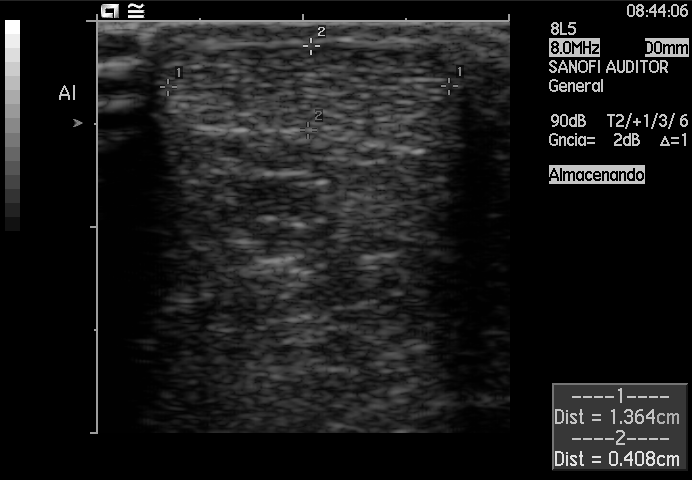
Identify the standard plane in this ultrasound image: fetal abdomen, fetal brain, fetal femur, fetal thorax, maternal cervix, or other. If it's fetal brain and one of the three standard brain planes (trans-thalamic, trans-cerebellum, trans-ventricular), name which.

Other